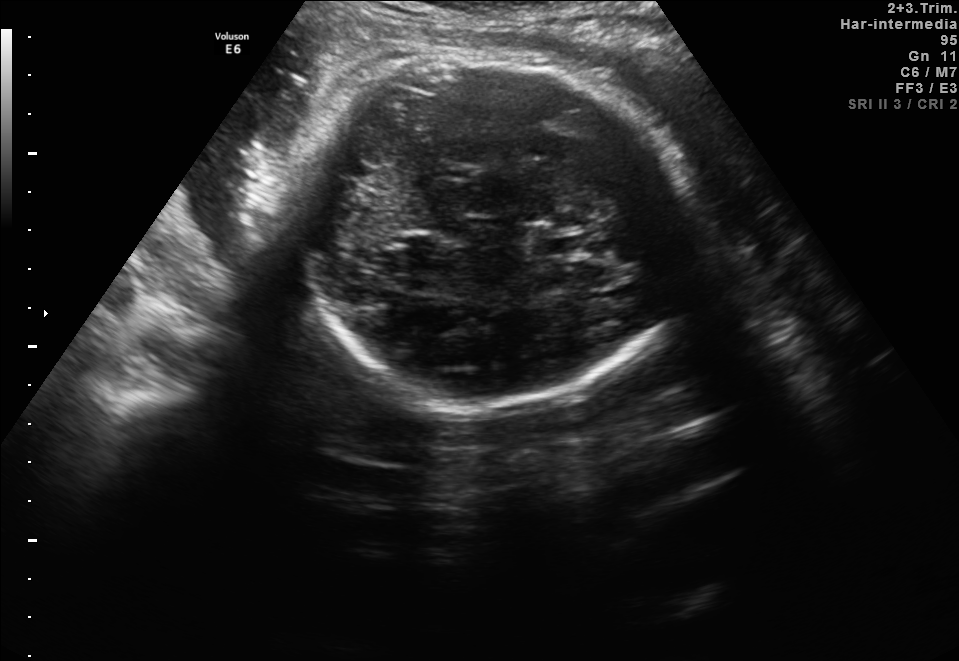
Identify the standard plane in this ultrasound image: fetal abdomen, fetal brain, fetal femur, fetal thorax, maternal cervix, or other. If it's fetal brain and one of the three standard brain planes (trans-thalamic, trans-cerebellum, trans-ventricular), name which.

Fetal brain (trans-thalamic plane)